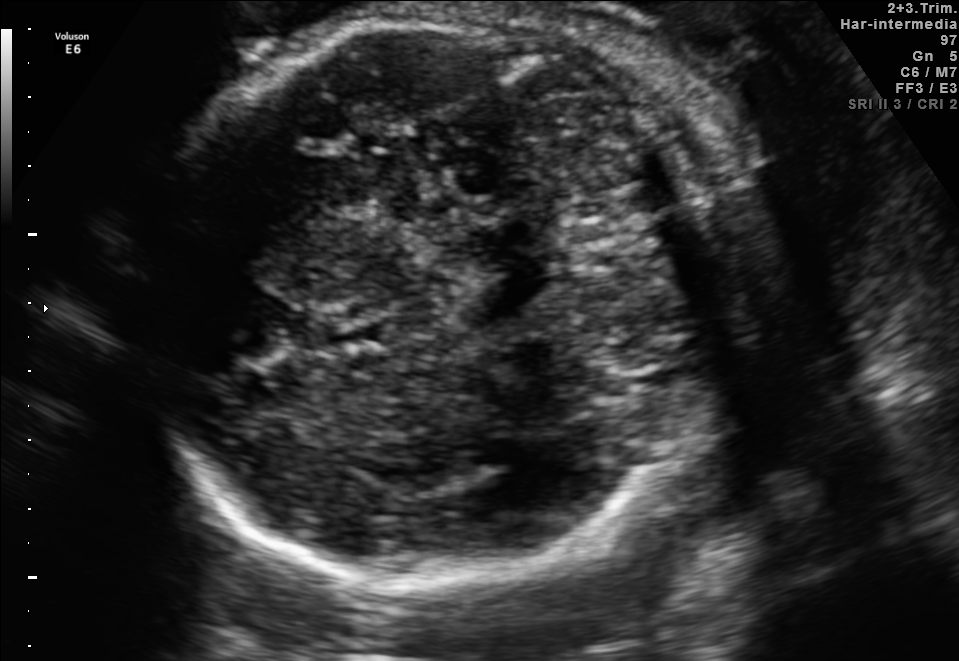
In this fetal brain, trans-cerebellum plane, give the bounding box of the fetal head.

[136,3,763,584]